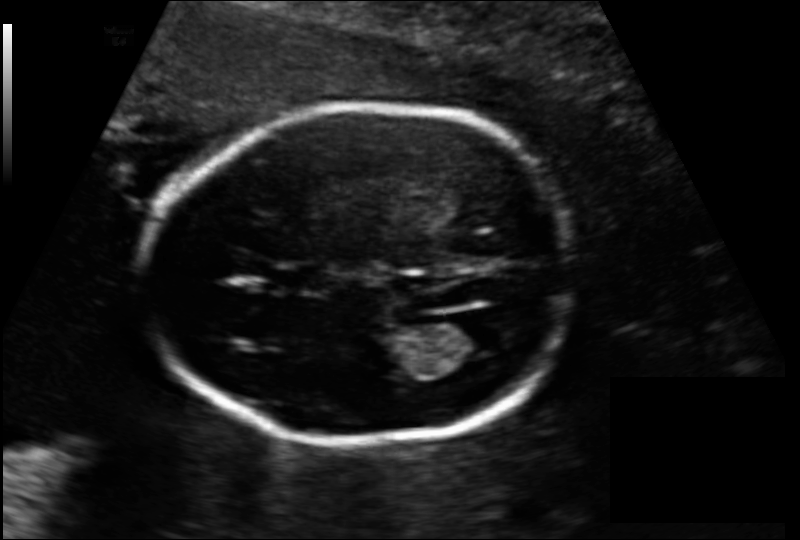
Fetal head ultrasound. Image width: 109.4 mm. Where is the fetal head?

Head bounding box: [148,105,571,444]